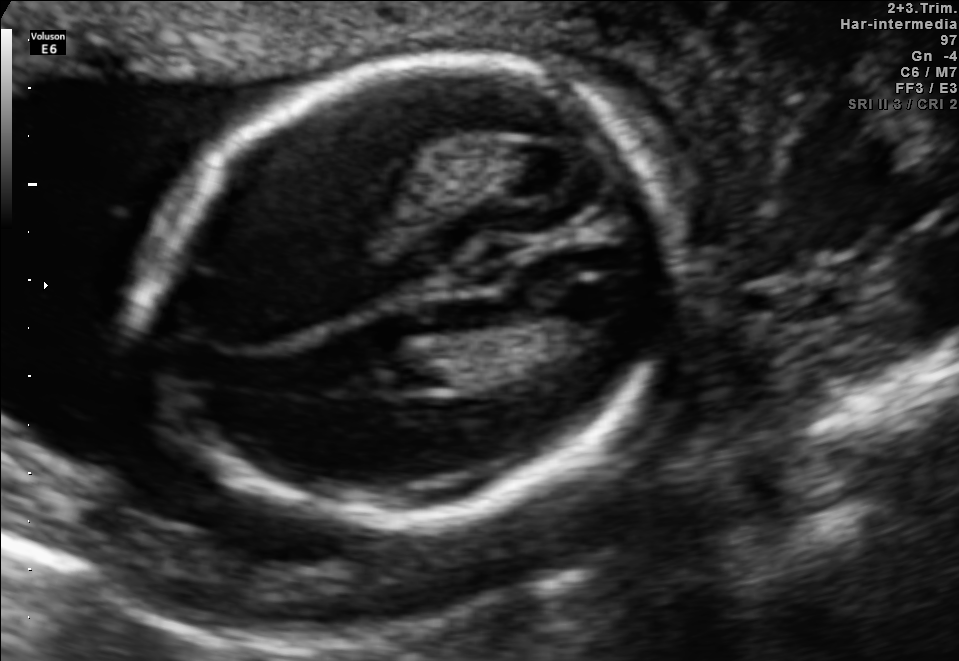
Which standard ultrasound plane is shown: fetal abdomen, fetal brain, fetal femur, fetal thorax, maternal cervix, or other? If it's fetal brain and one of the three standard brain planes (trans-thalamic, trans-cerebellum, trans-ventricular), name which.

Fetal brain (trans-thalamic plane)